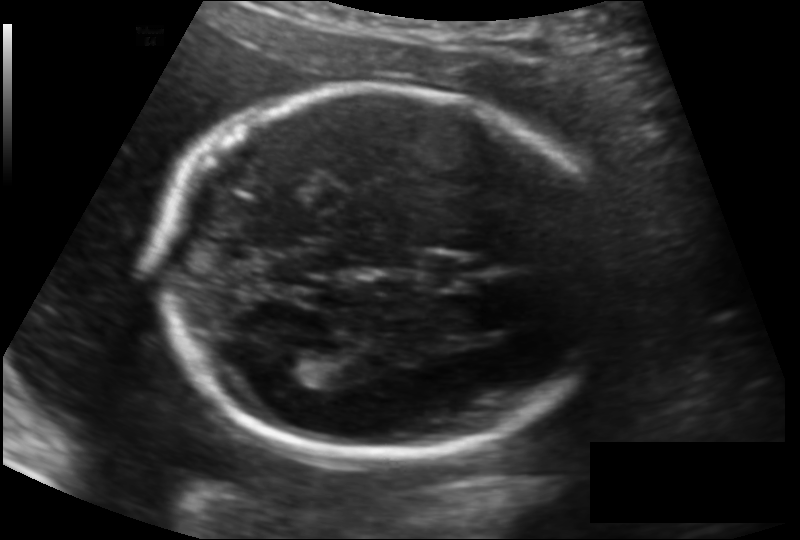
Fetal head ultrasound. Image width: 107.5 mm. Locate the fetal head.

Head: [158,87,610,458]